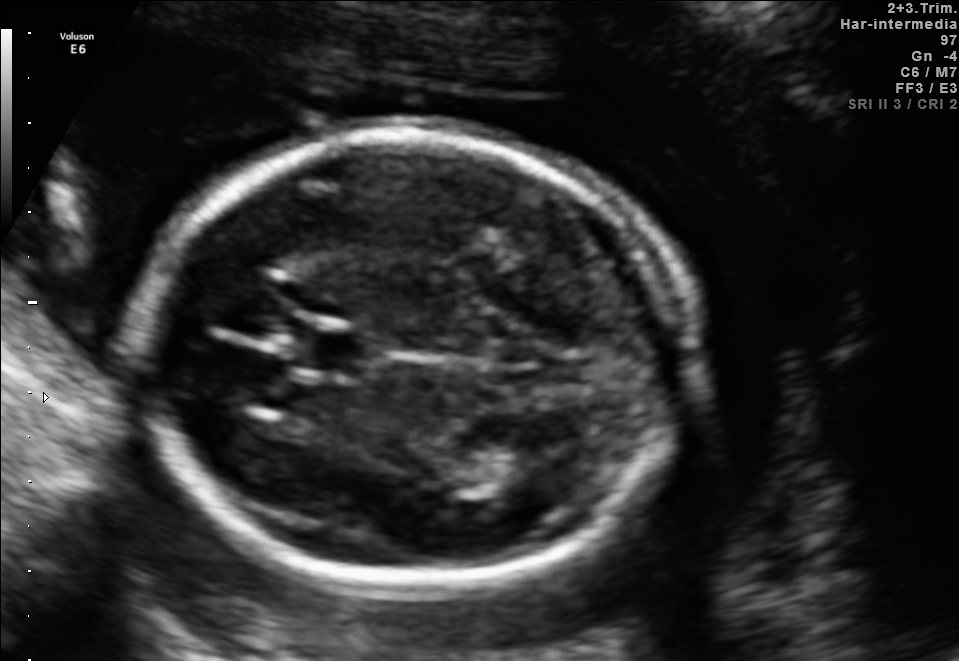
Fetal brain, trans-thalamic plane. Locate the lateral ventricle.

Lateral ventricle: [471,428,569,499]